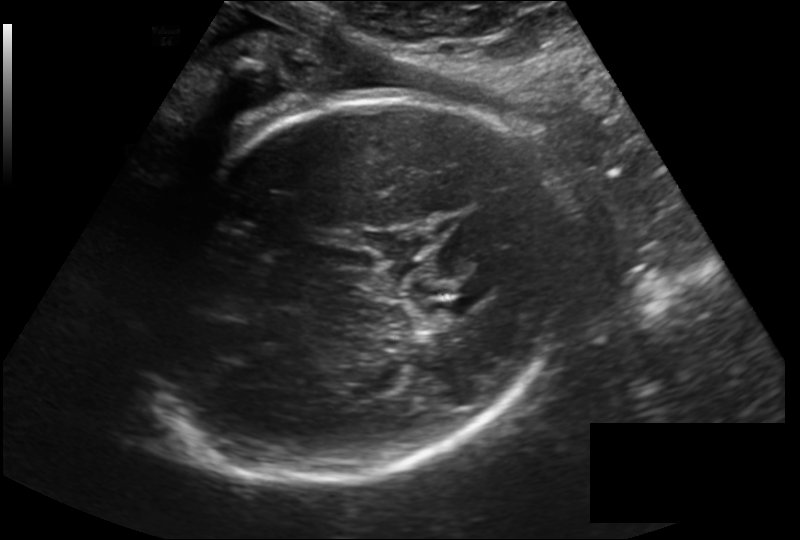
From this fetal ultrasound, estimate the head circumference (image width 175.4 mm).

Head circumference: 287.1 mm.